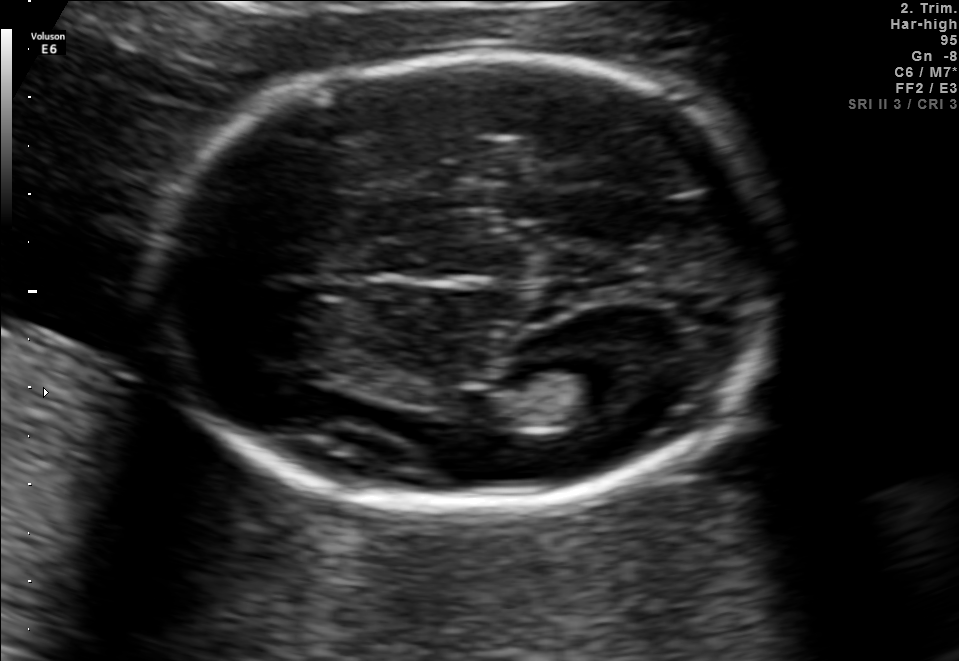
Fetal brain, trans-thalamic plane. Locate the fetal head.

Head: [144,54,773,511]